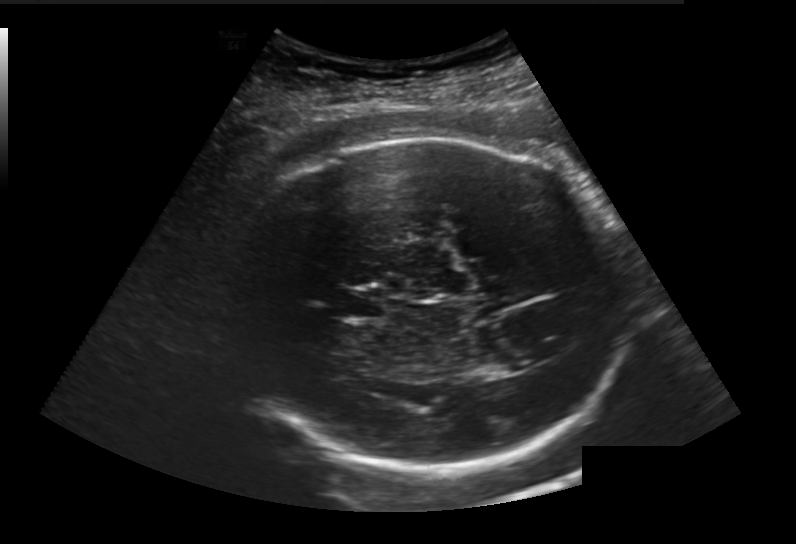
From this fetal ultrasound, estimate the head circumference (image width 187.6 mm).

Head circumference: 277.4 mm.